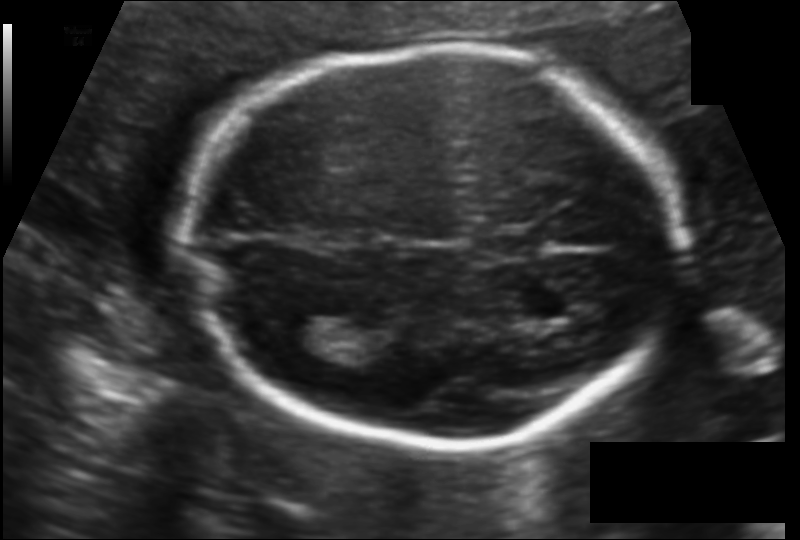
In this fetal head ultrasound, give the bounding box of the lateral ventricle. Image width: 99.4 mm.

[266,312,325,355]